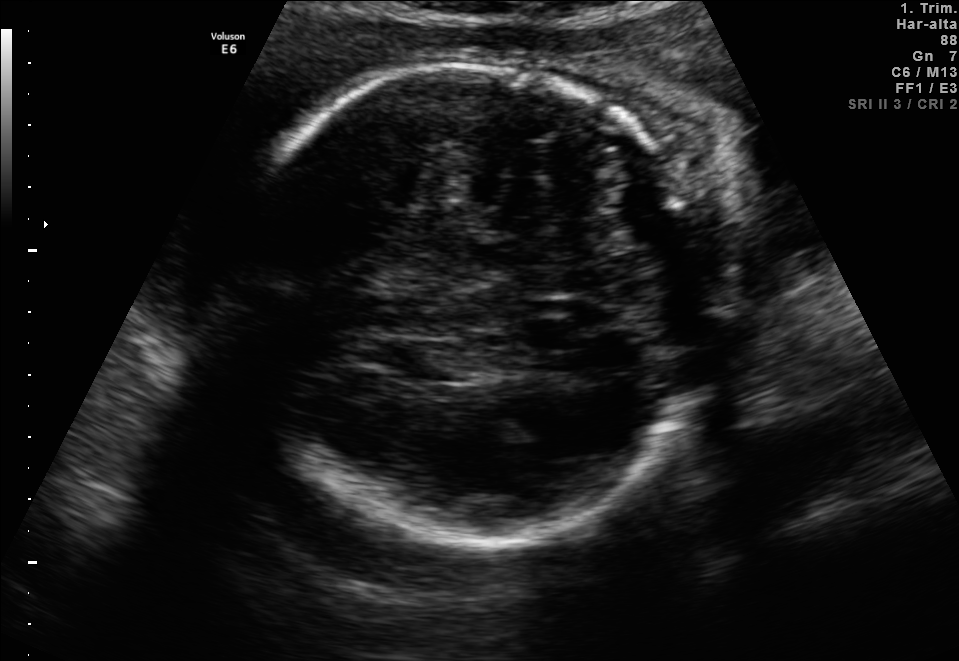
Classify this ultrasound image as one of these — fetal abdomen, fetal brain, fetal femur, fetal thorax, maternal cervix, or other. If it's fetal brain and one of the three standard brain planes (trans-thalamic, trans-cerebellum, trans-ventricular), name which.

Fetal brain (trans-thalamic plane)